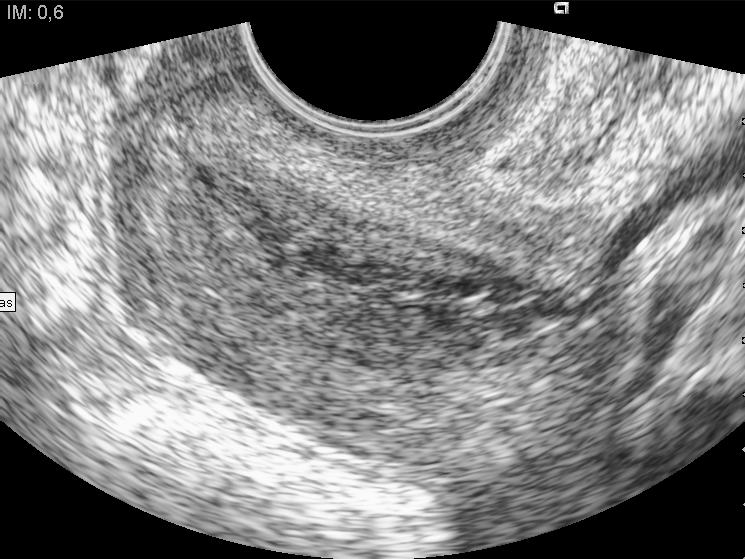
Classify this ultrasound image as one of these — fetal abdomen, fetal brain, fetal femur, fetal thorax, maternal cervix, or other. If it's fetal brain and one of the three standard brain planes (trans-thalamic, trans-cerebellum, trans-ventricular), name which.

Maternal cervix